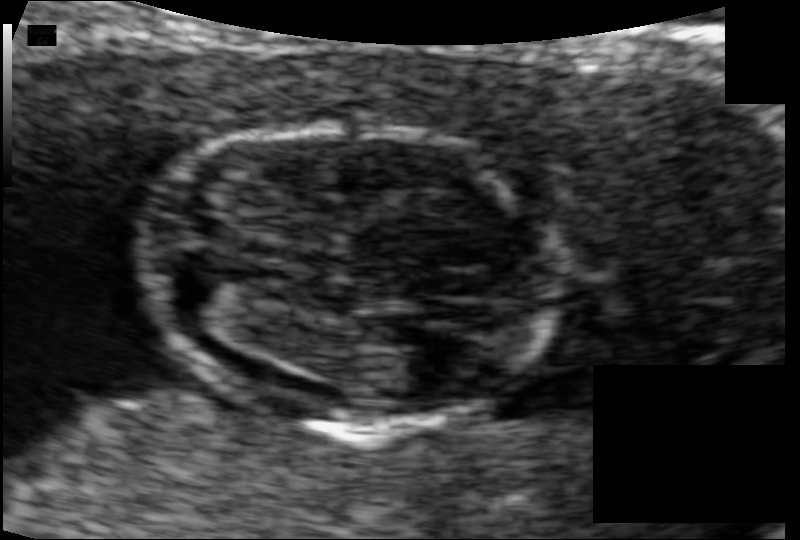
Measure the fetal head circumference shown in this ultrasound image. Image width: 52.6 mm.

Head circumference: 77.7 mm.